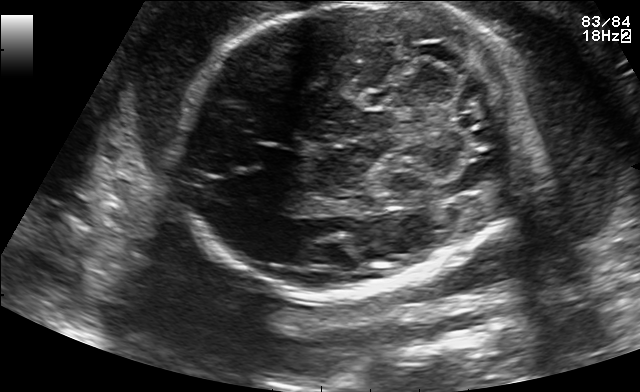
Fetal brain, trans-cerebellum plane. Locate the fetal head.

Head: [184,1,514,299]